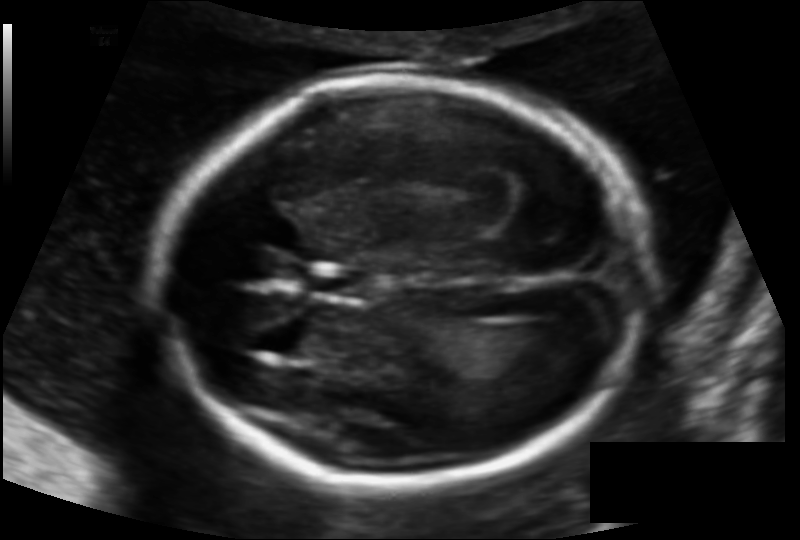
Fetal head ultrasound. Image width: 97.8 mm. Locate the fetal head and, if visible, the cavum septum pellucidum (CSP) and lateral ventricle (LV). Give bounding boxes as [x1,y1,x2,y2].

Head: [155,83,645,484]
CSP: [306,263,370,302]